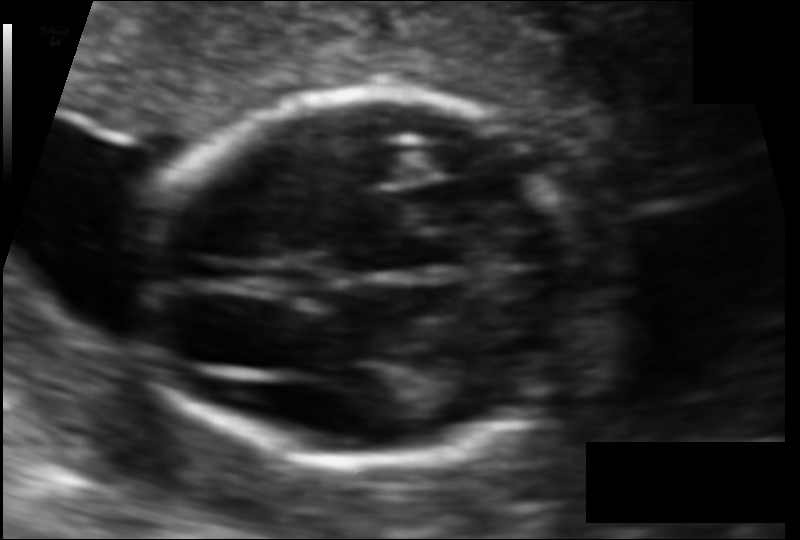
Estimate the fetal head circumference from this 2D ultrasound. Image width: 70.1 mm.

Head circumference: 118.2 mm.